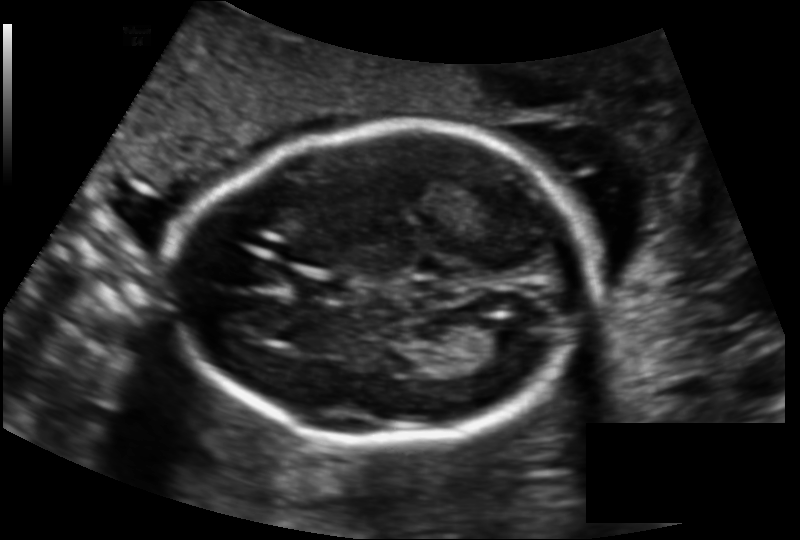
In this fetal head ultrasound, give the bounding box of the fetal head. Image width: 109.7 mm.

[177,124,593,444]